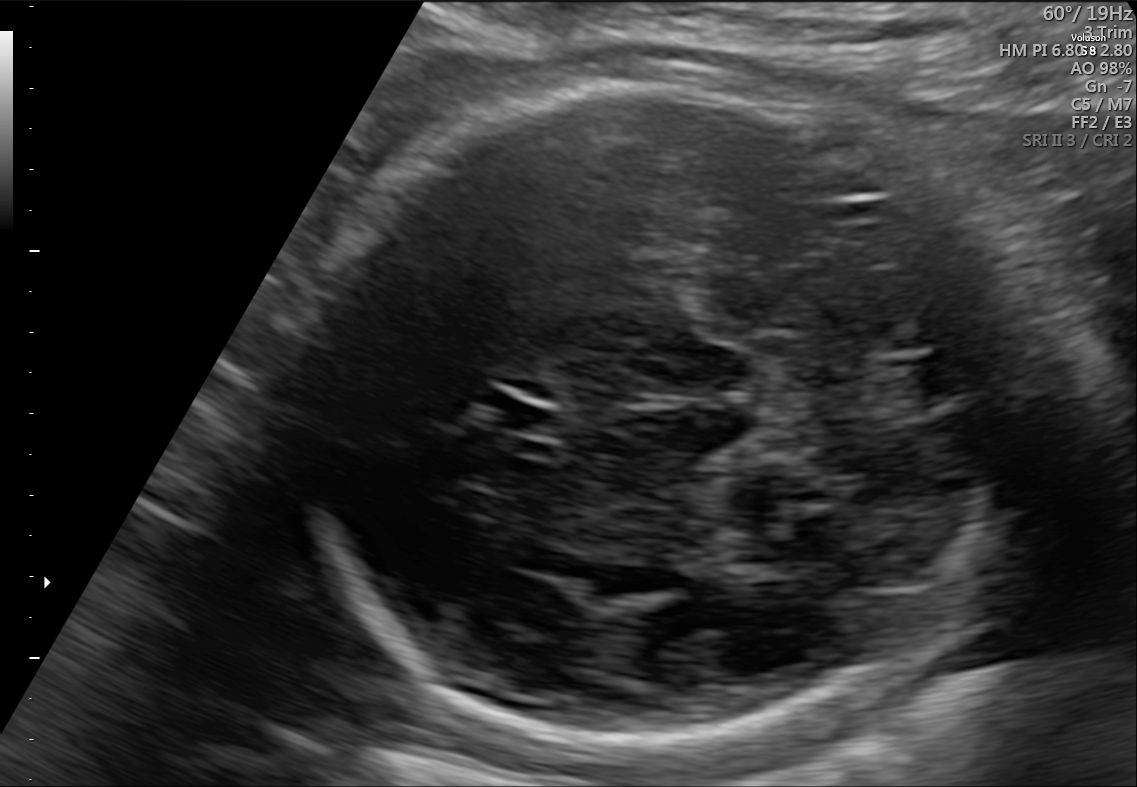
Fetal brain, trans-cerebellum plane. Where is the fetal head?

Head bounding box: [302,83,982,756]